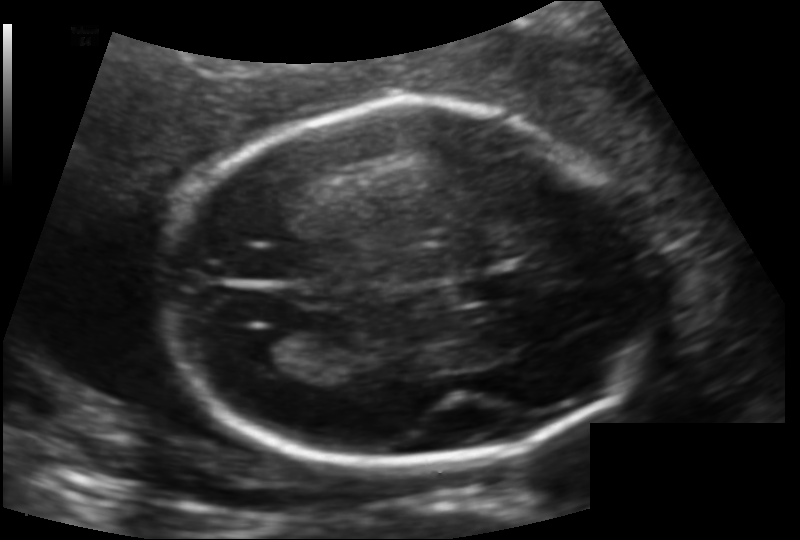
Fetal head ultrasound. Image width: 106.2 mm. Locate the fetal head.

Head: [156,107,654,464]